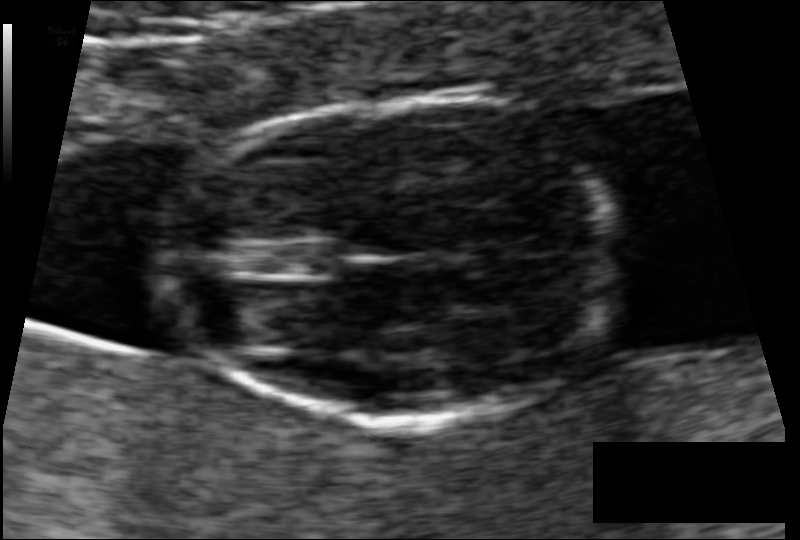
What is the fetal head circumference? Image width is 49.5 mm.

77.4 mm